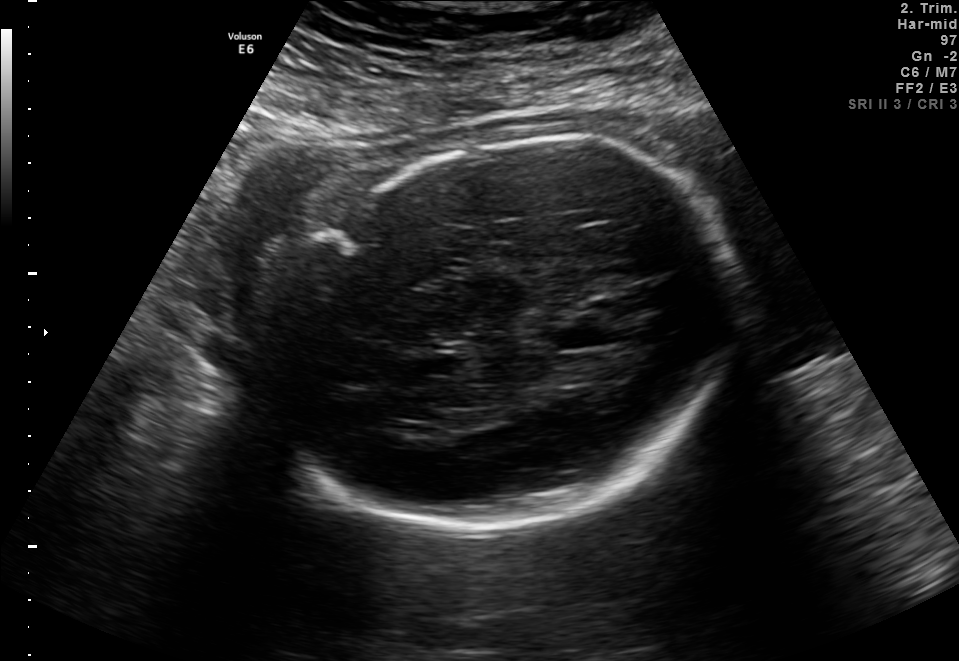
Fetal brain, trans-thalamic plane. Locate the fetal head.

Head: [256,135,745,536]